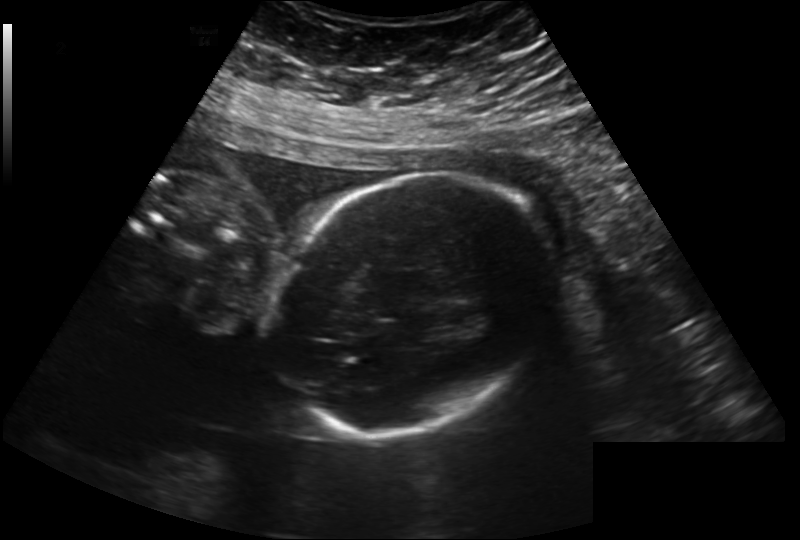
Fetal head ultrasound. Image width: 177.4 mm. Give [x1,y1,x2,y2] bounding boxes for each visible structure among: fetal head, CSP, LV.

Head: [271,171,546,436]